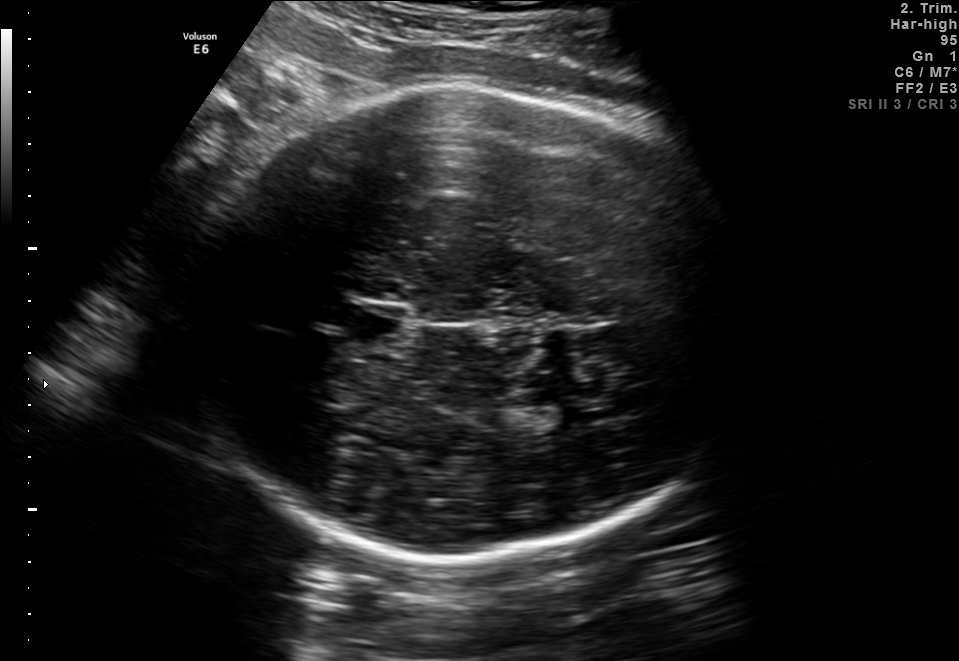
Fetal brain, trans-thalamic plane. Where is the fetal head?

Head bounding box: [196,85,747,560]